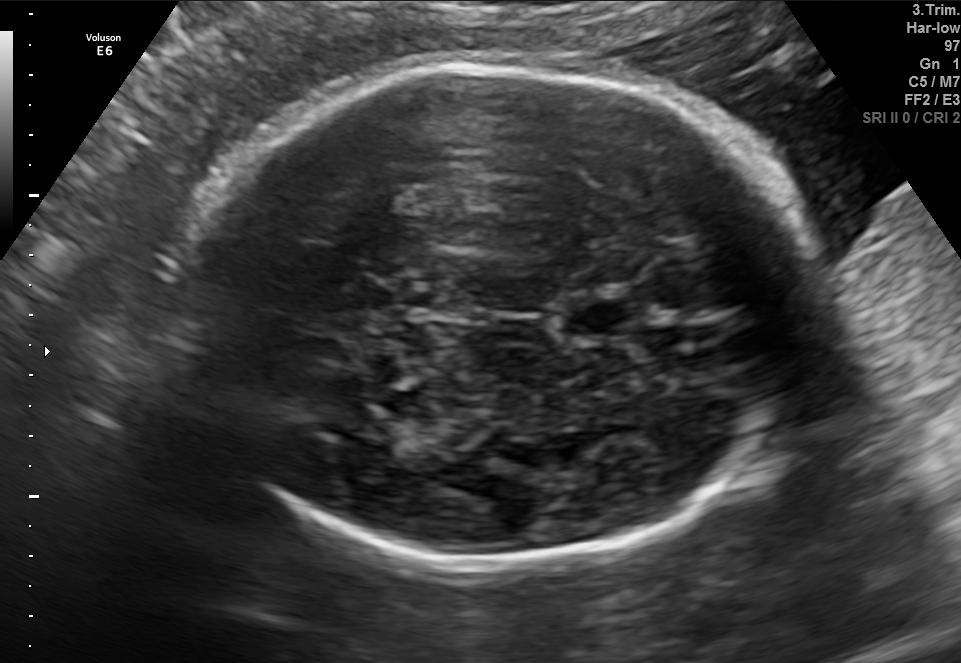
In this fetal brain, trans-thalamic plane, give the bounding box of the fetal head.

[181,64,814,569]